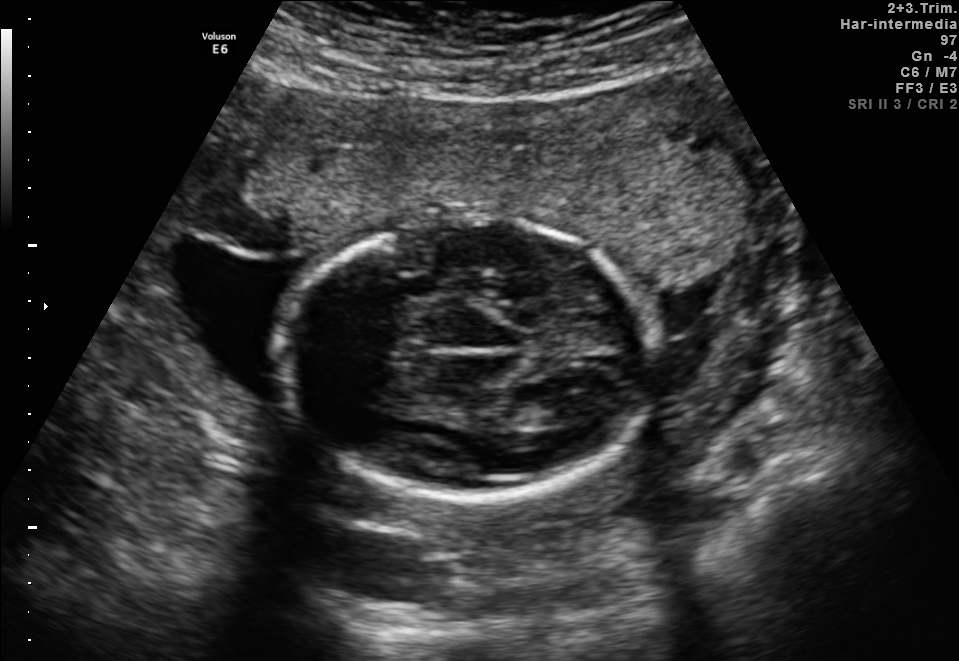
Fetal brain, trans-thalamic plane. Where is the lateral ventricle?

Lateral ventricle bounding box: [533,389,595,430]